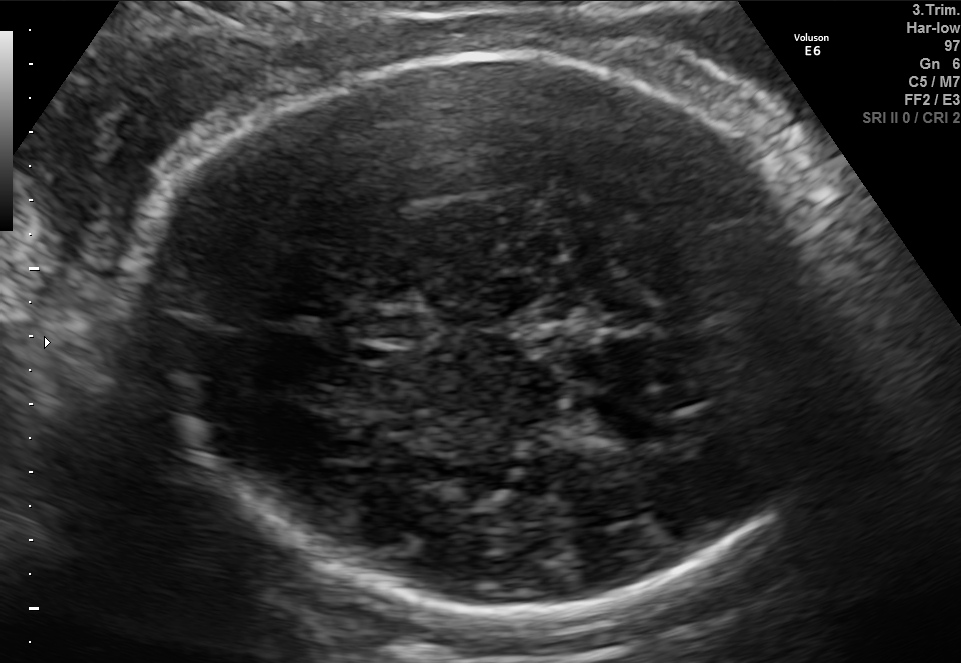
Fetal brain, trans-thalamic plane. Locate the fetal head and, if visible, the cavum septum pellucidum (CSP) and lateral ventricle (LV). Give bounding boxes as [x1,y1,x2,y2].

Head: [133,52,846,615]
CSP: [355,308,420,344]